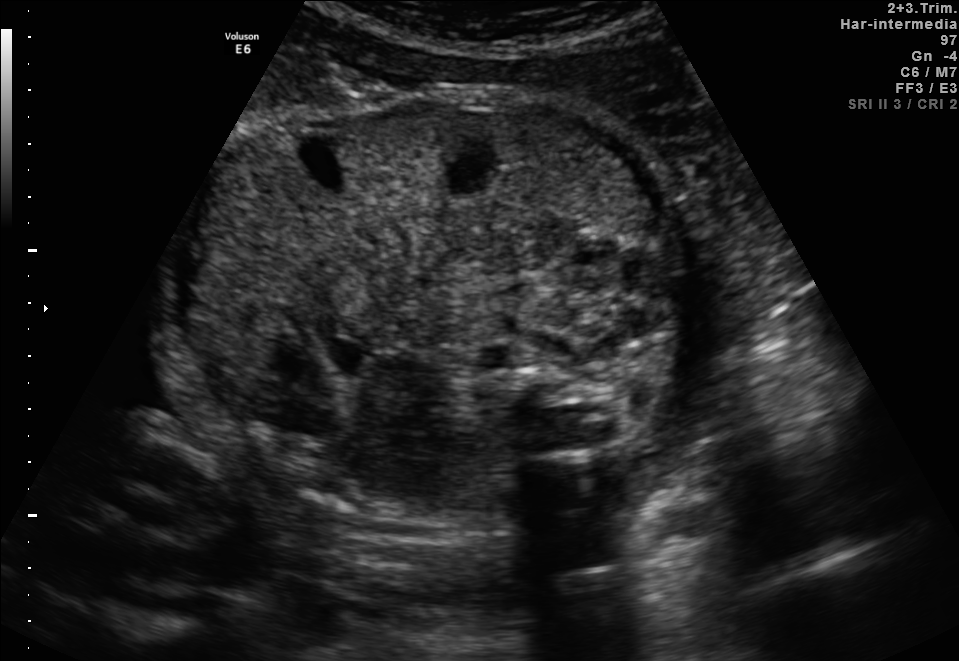
Identify the standard plane in this ultrasound image: fetal abdomen, fetal brain, fetal femur, fetal thorax, maternal cervix, or other. If it's fetal brain and one of the three standard brain planes (trans-thalamic, trans-cerebellum, trans-ventricular), name which.

Other